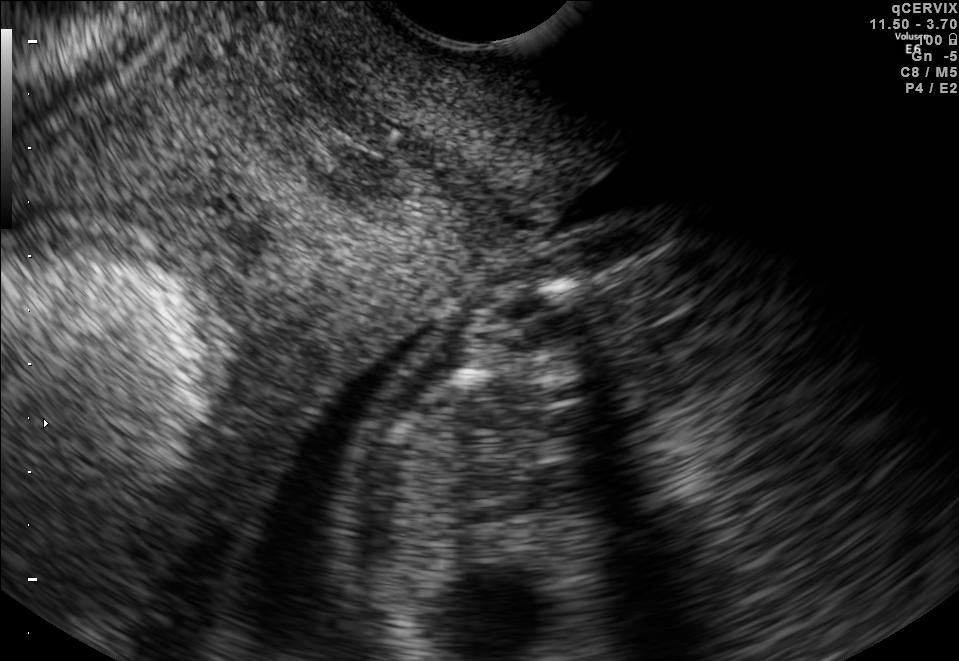
Classify this ultrasound image as one of these — fetal abdomen, fetal brain, fetal femur, fetal thorax, maternal cervix, or other. If it's fetal brain and one of the three standard brain planes (trans-thalamic, trans-cerebellum, trans-ventricular), name which.

Maternal cervix